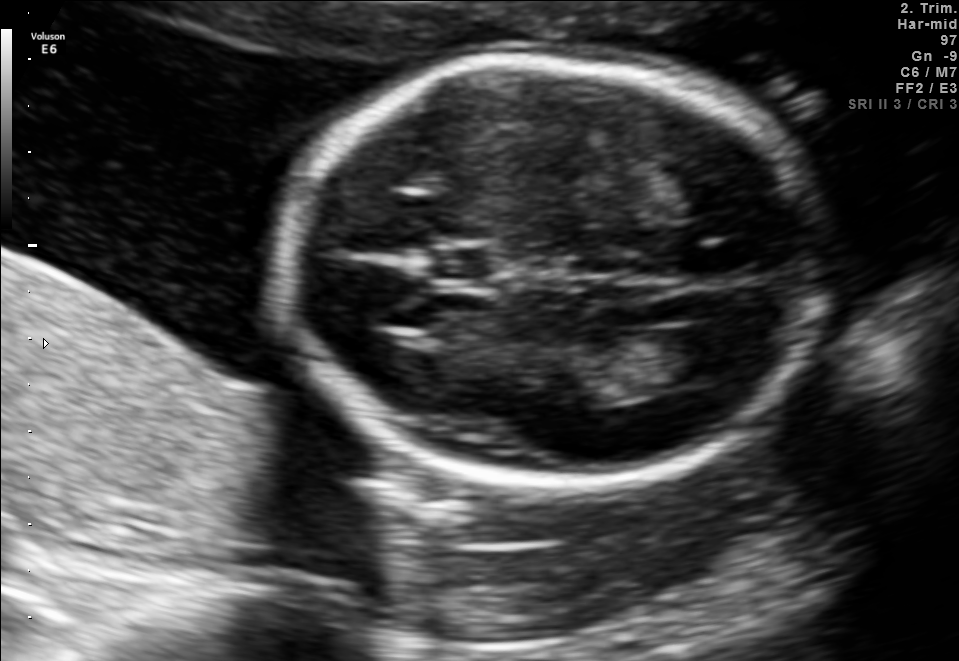
Fetal brain, trans-ventricular plane. Where is the lateral ventricle?

Lateral ventricle bounding box: [660,320,756,386]